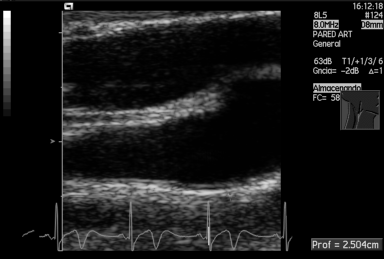
Which standard ultrasound plane is shown: fetal abdomen, fetal brain, fetal femur, fetal thorax, maternal cervix, or other? If it's fetal brain and one of the three standard brain planes (trans-thalamic, trans-cerebellum, trans-ventricular), name which.

Other